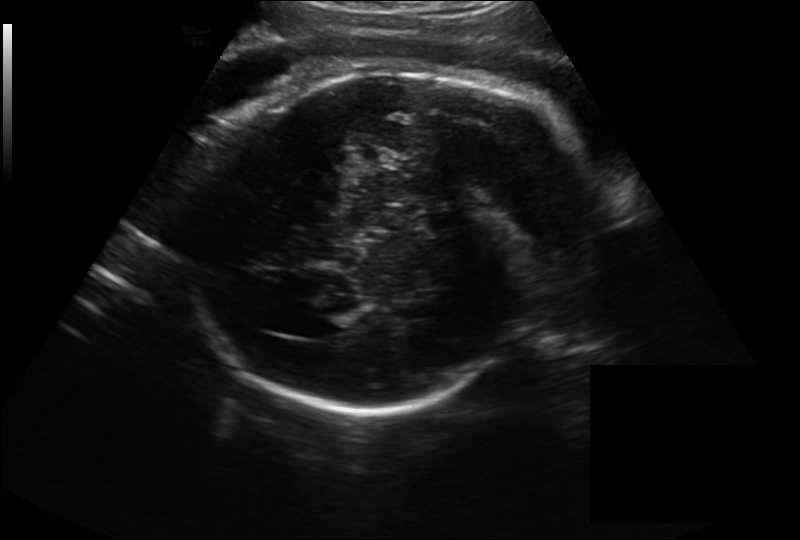
In this fetal head ultrasound, give bounding boxes for the head outline, cavum septum pellucidum (CSP), and lateral ventricle (LV), where visible. Image width: 209.3 mm.

Head: [189,67,585,411]
Lateral ventricle: [305,312,353,338]